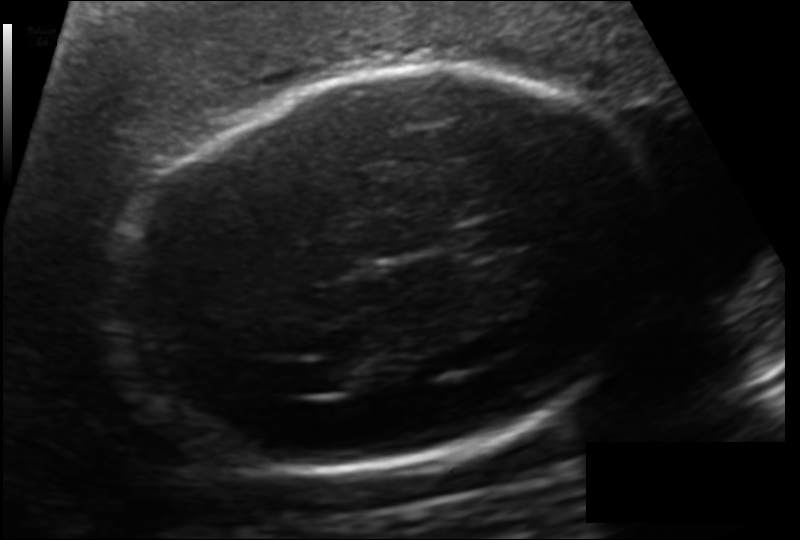
Estimate the fetal head circumference from this 2D ultrasound.

Head circumference: 231.3 mm (image width 120.9 mm).